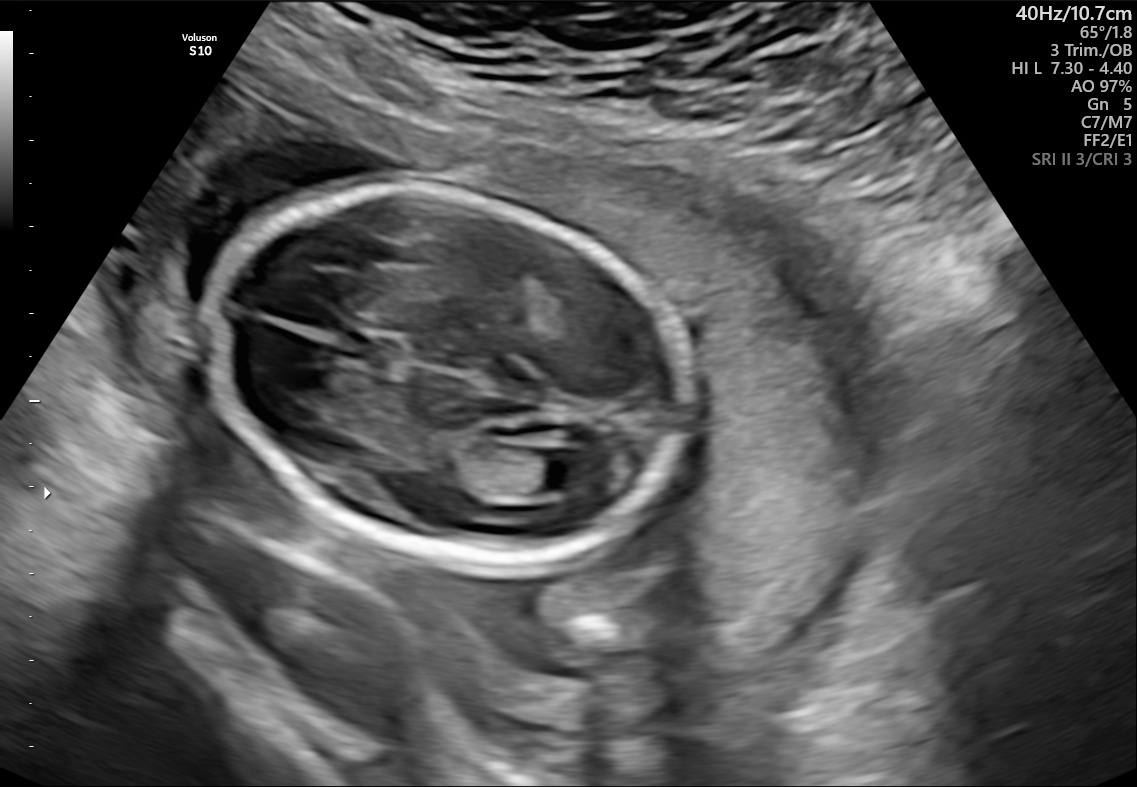
Fetal brain, trans-ventricular plane. Locate the cavum septum pellucidum.

CSP: [340,329,391,370]